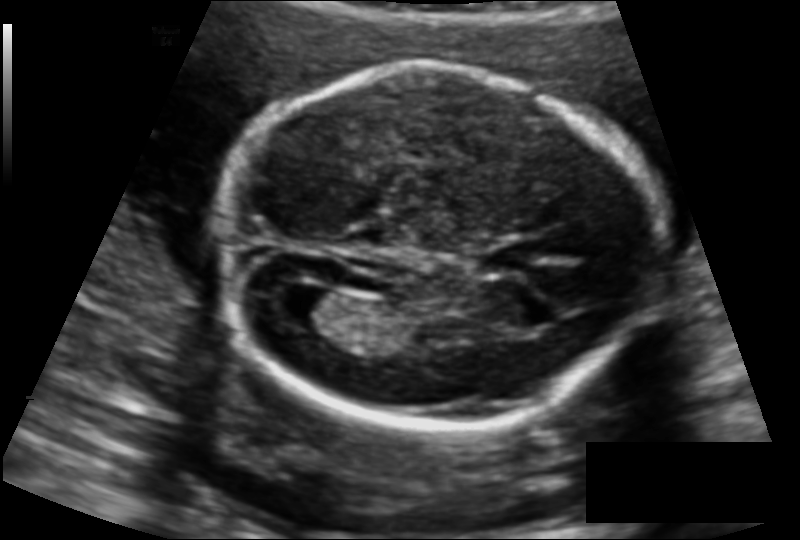
In this fetal head ultrasound, give bounding boxes for the head outline, cavum septum pellucidum (CSP), and lateral ventricle (LV), where visible. Image width: 101.8 mm.

Head: [220,64,650,427]
CSP: [484,242,539,274]
Lateral ventricle: [269,275,348,338]